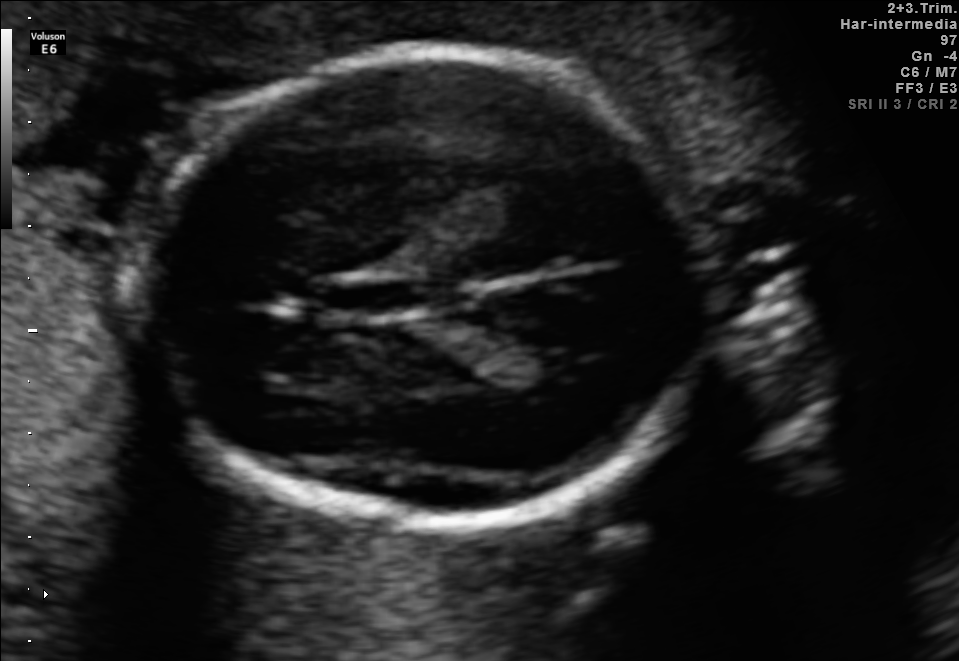
In this fetal brain, trans-thalamic plane, give the bounding box of the fetal head.

[127,53,708,514]